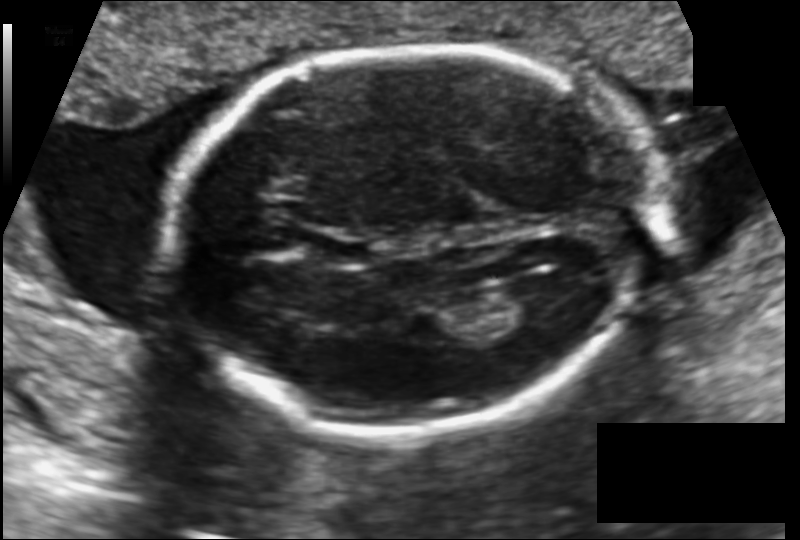
In this fetal head ultrasound, give bounding boxes for the head outline, cavum septum pellucidum (CSP), and lateral ventricle (LV), where visible. Image width: 106.0 mm.

Head: [170,47,650,435]
CSP: [311,231,374,269]
Lateral ventricle: [490,272,572,332]